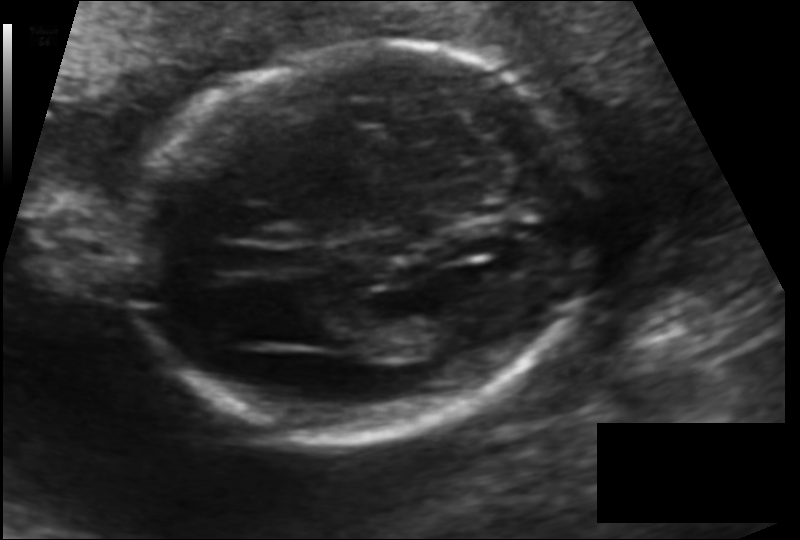
What is the fetal head circumference? Image width is 96.4 mm.

167.0 mm